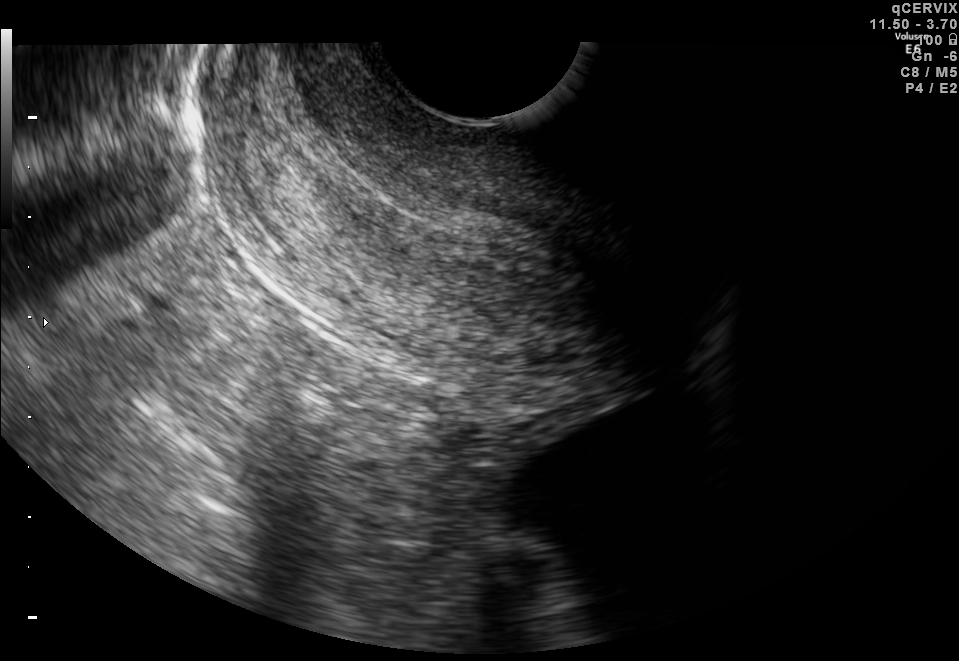
This is a 2D ultrasound frame. Does it show fetal abdomen, fetal brain, fetal femur, fetal thorax, maternal cervix, or other? If it's fetal brain and one of the three standard brain planes (trans-thalamic, trans-cerebellum, trans-ventricular), name which.

Maternal cervix